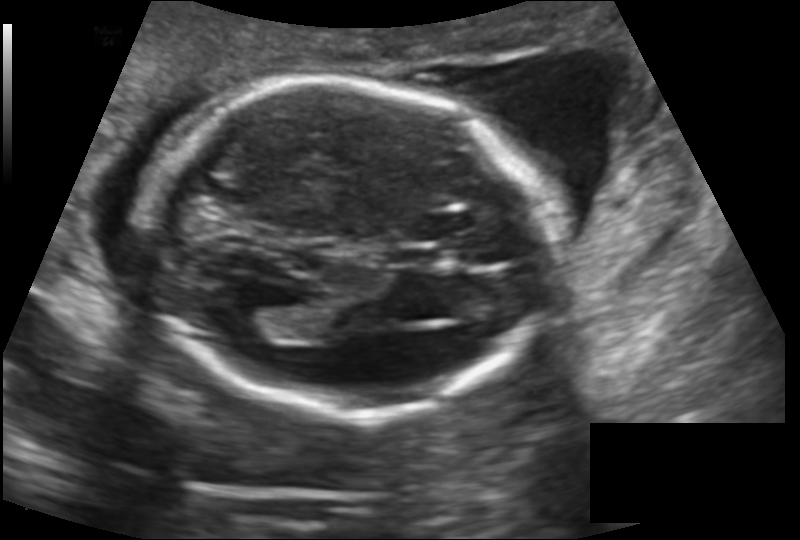
Fetal head ultrasound. Image width: 116.4 mm. Where is the fetal head?

Head bounding box: [141,79,549,413]